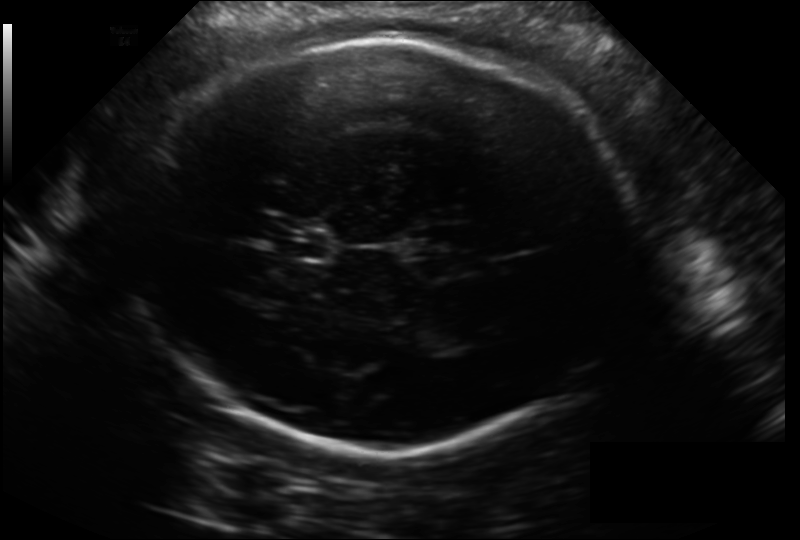
Fetal head ultrasound. Image width: 168.5 mm. Where is the cavum septum pellucidum?

CSP bounding box: [272,222,330,263]